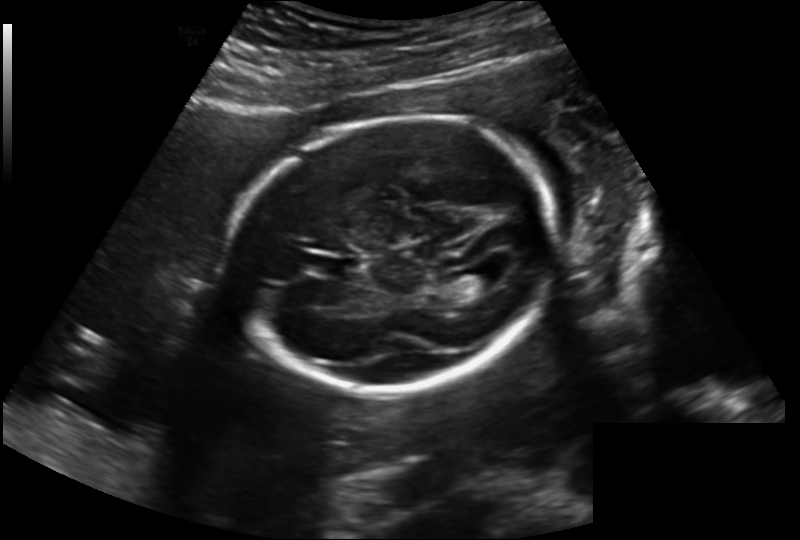
In this fetal head ultrasound, give the bounding box of the fetal head. Image width: 161.6 mm.

[226,117,557,392]